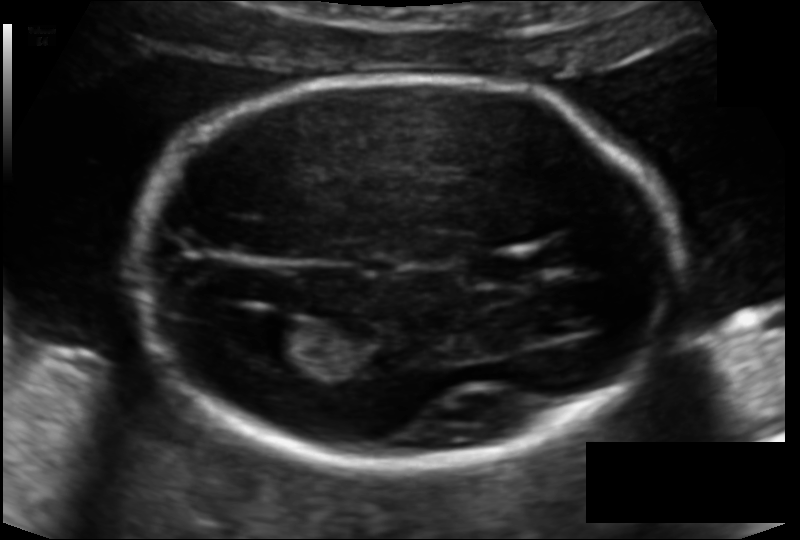
Fetal head ultrasound. Image width: 95.2 mm. Locate the fetal head.

Head: [128,76,681,462]